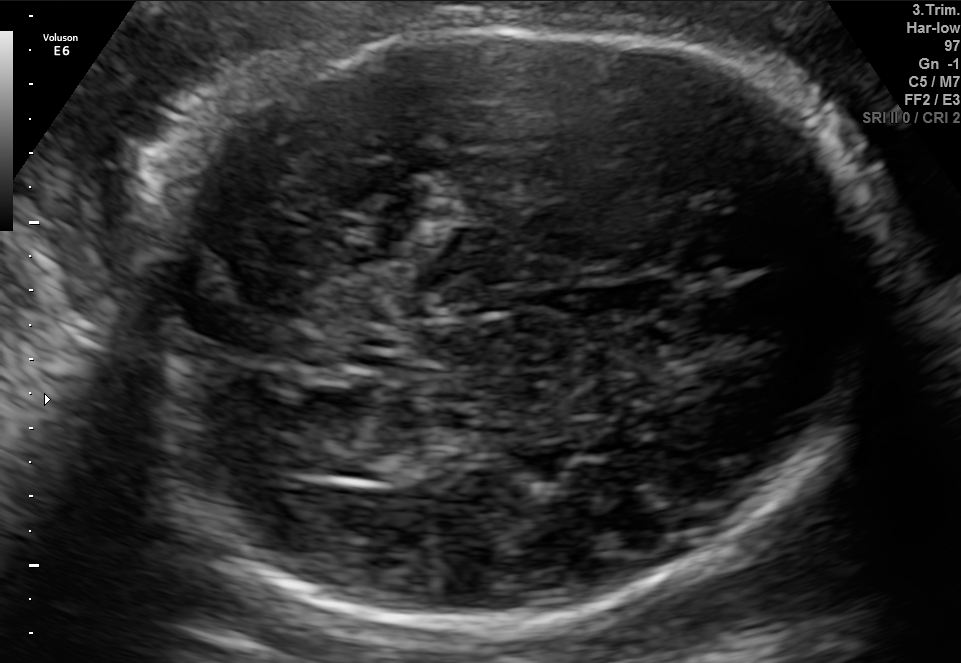
Fetal brain, trans-thalamic plane. Where is the lateral ventricle?

Lateral ventricle bounding box: [305,428,416,486]